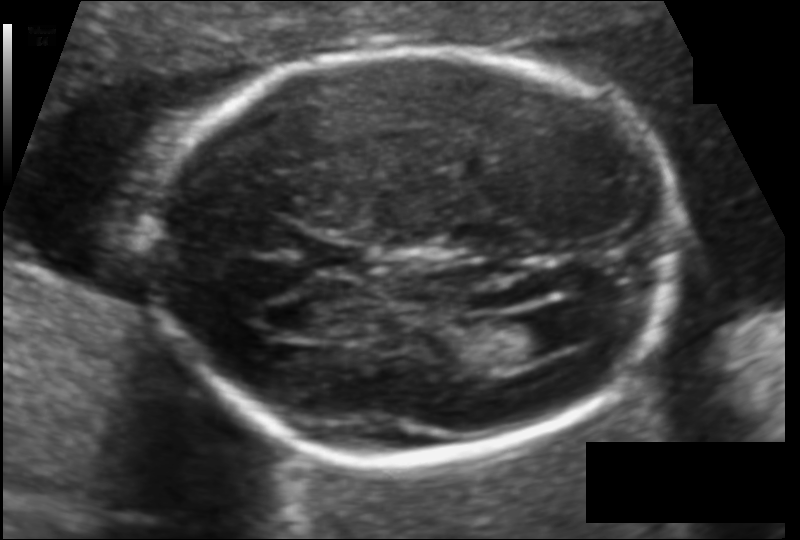
In this fetal head ultrasound, give the bounding box of the cavum septum pellucidum. Image width: 89.1 mm.

[309,239,369,277]